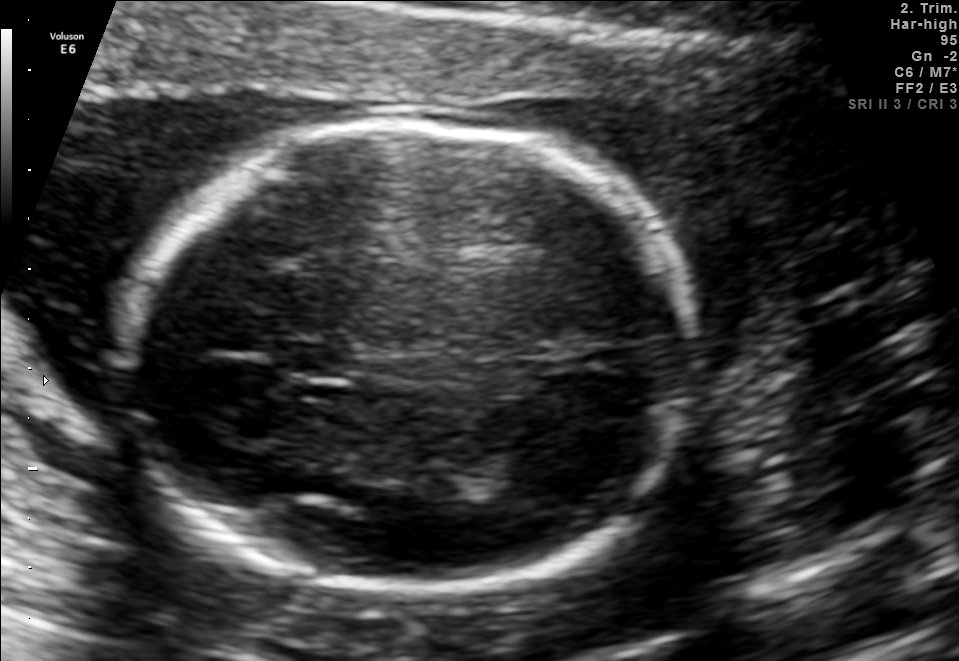
Fetal brain, trans-thalamic plane. Locate the fetal head and, if visible, the cavum septum pellucidum (CSP) and lateral ventricle (LV). Give bounding boxes as [x1,y1,x2,y2].

Head: [110,121,697,586]
CSP: [274,340,346,377]